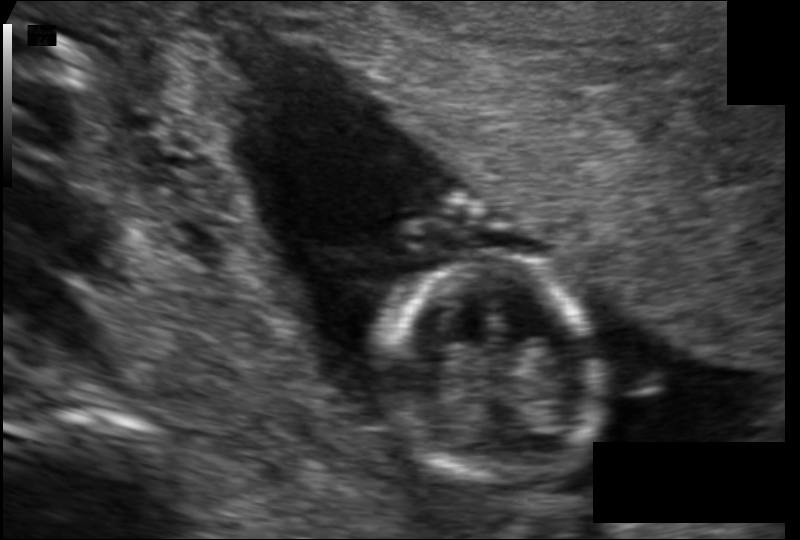
Estimate the fetal head circumference from this 2D ultrasound. Image width: 87.7 mm.

Head circumference: 80.9 mm.